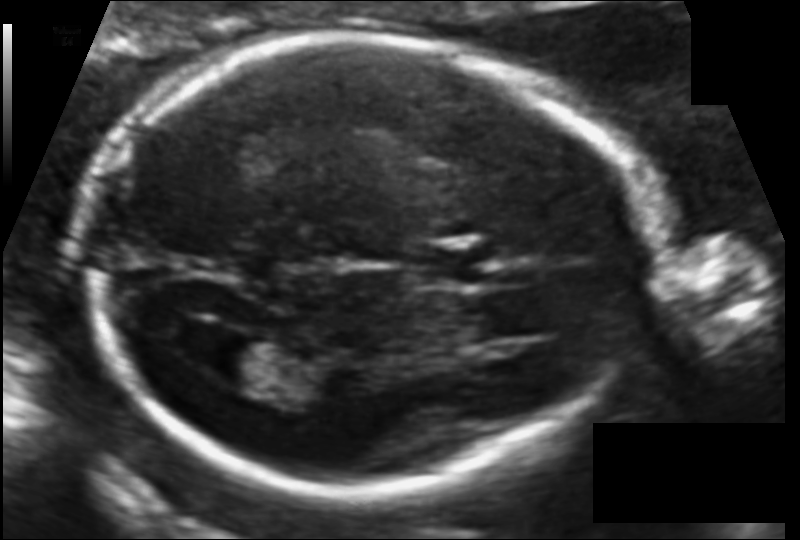
Fetal head ultrasound. Image width: 87.0 mm. Where is the cavum septum pellucidum?

CSP bounding box: [413,245,477,285]